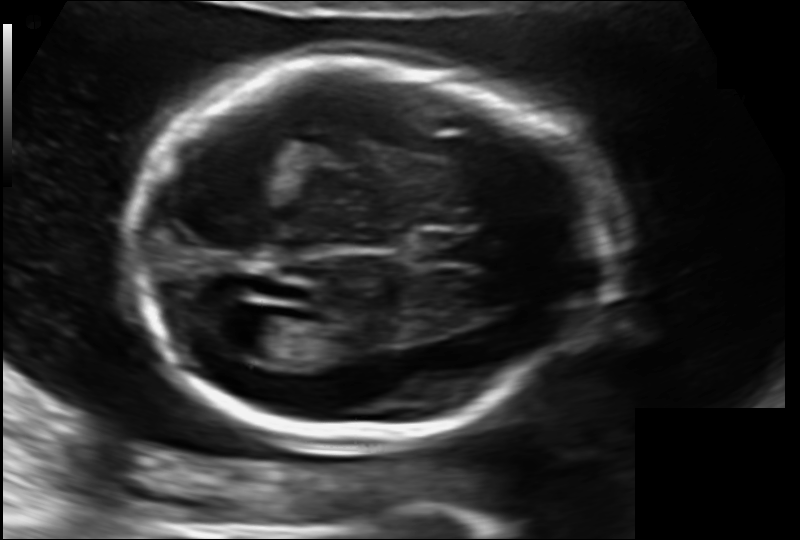
Fetal head ultrasound. Image width: 103.9 mm. Locate the fetal head and, if visible, the cavum septum pellucidum (CSP) and lateral ventricle (LV). Give bounding boxes as [x1,y1,x2,y2].

Head: [131,60,602,440]
CSP: [416,233,485,264]
Lateral ventricle: [230,310,310,366]